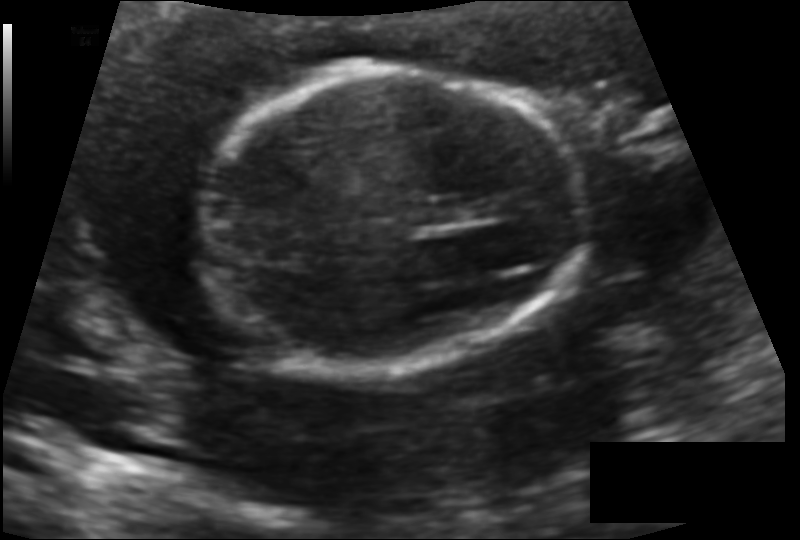
Measure the fetal head circumference shown in this ultrasound image. Image width: 90.0 mm.

Head circumference: 123.3 mm.